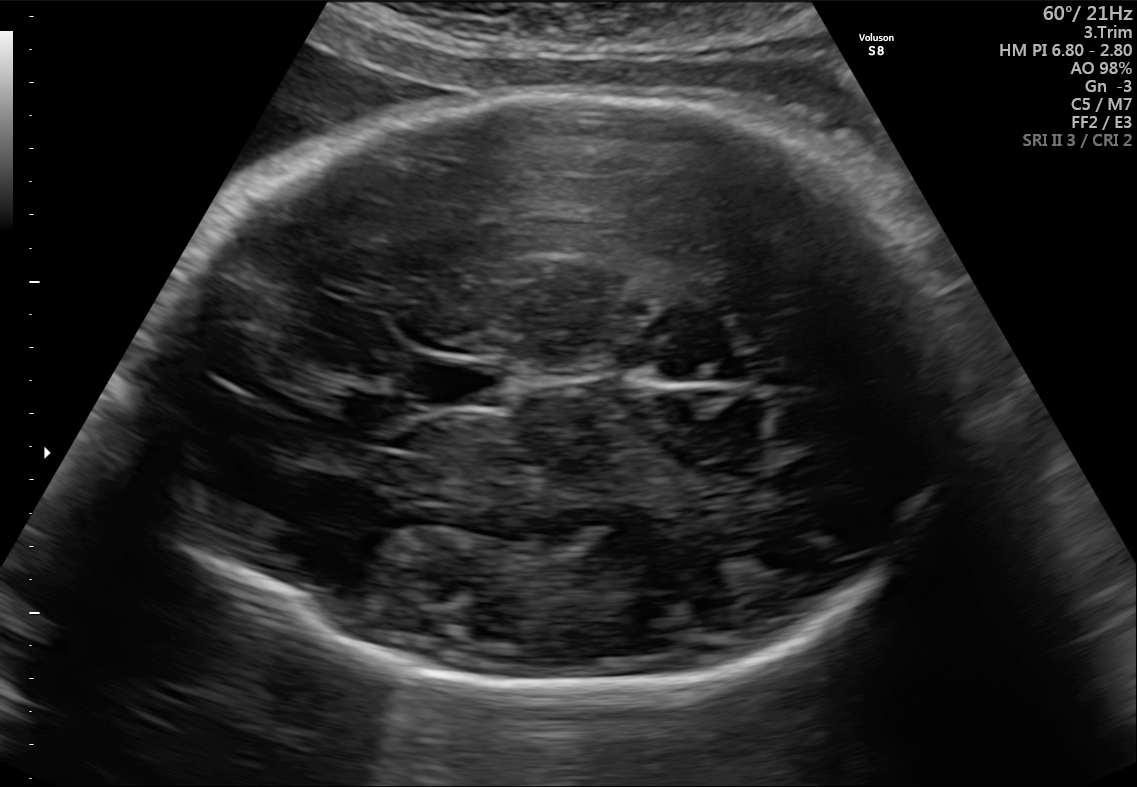
Fetal brain, trans-thalamic plane. Locate the fetal head.

Head: [130,92,966,693]